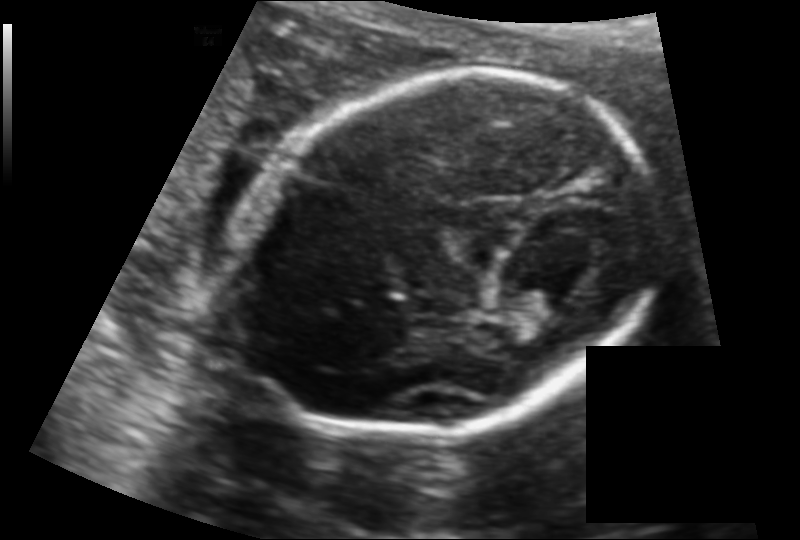
In this fetal head ultrasound, give bounding boxes for the head outline, cavum septum pellucidum (CSP), and lateral ventricle (LV), where visible. Image width: 103.7 mm.

Head: [222,70,652,437]